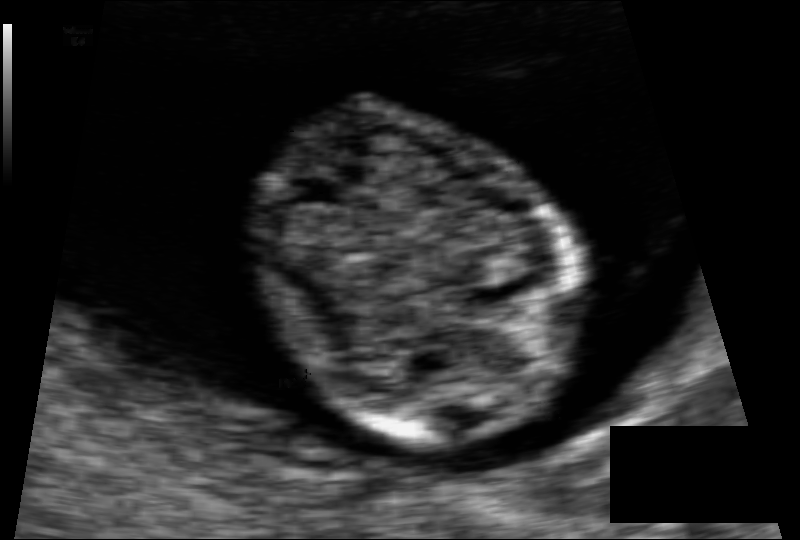
Fetal head ultrasound. Image width: 49.5 mm. Where is the fetal head?

Head bounding box: [251,99,576,438]